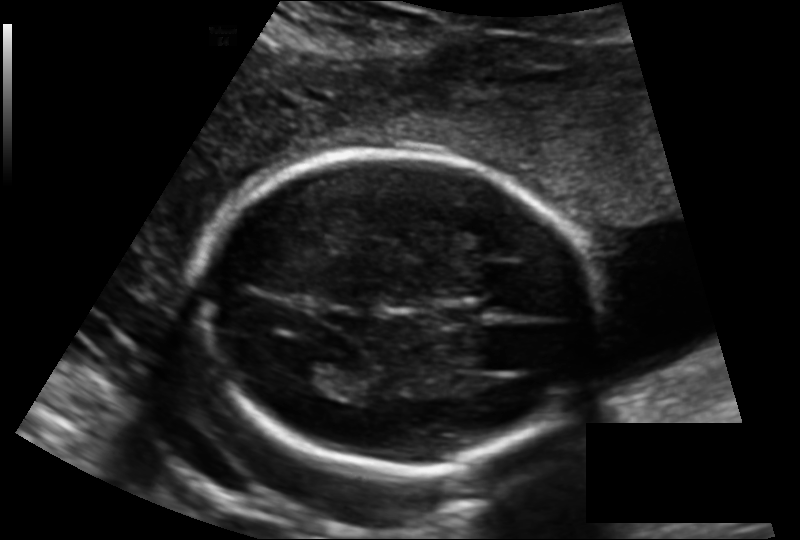
Estimate the fetal head circumference from this 2D ultrasound.

Head circumference: 169.0 mm (image width 114.7 mm).